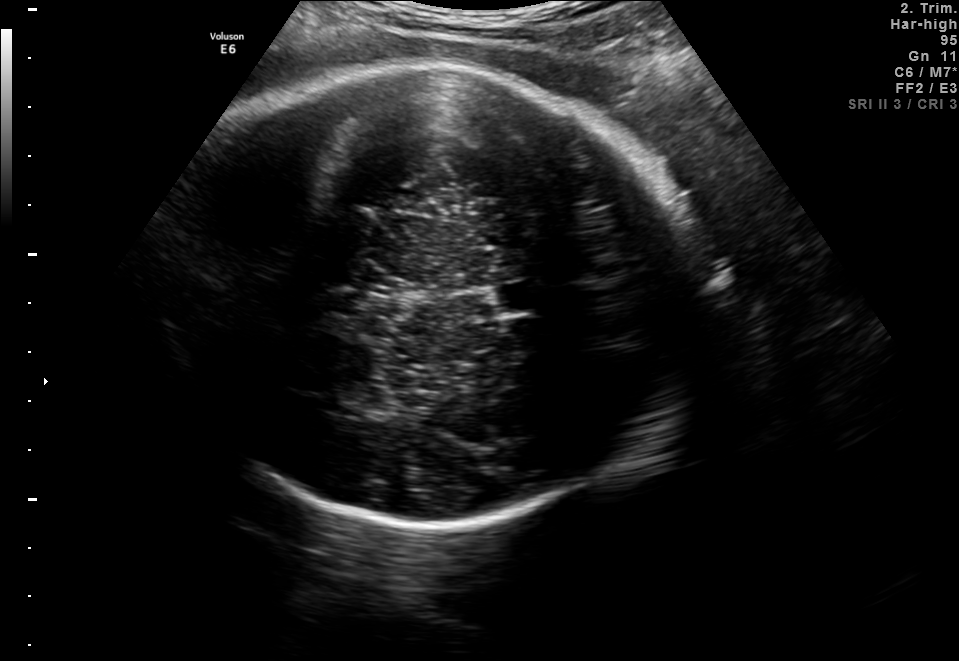
In this fetal brain, trans-thalamic plane, give bounding boxes for the head outline, cavum septum pellucidum (CSP), and lateral ventricle (LV), where visible.

Head: [155,66,702,527]
CSP: [490,278,555,318]